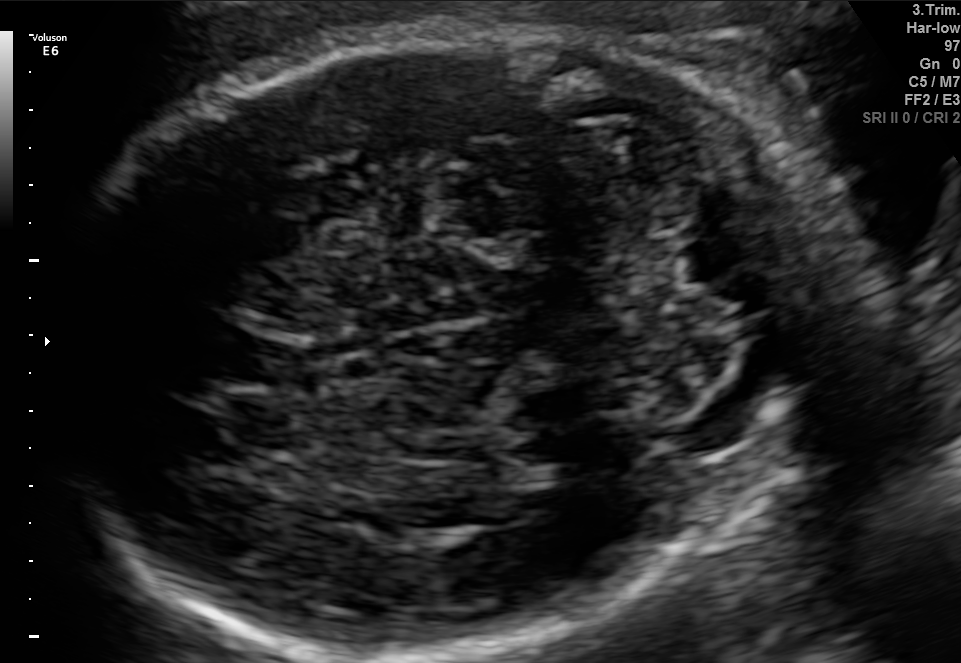
In this fetal brain, trans-cerebellum plane, give the bounding box of the cavum septum pellucidum.

[215,327,317,396]